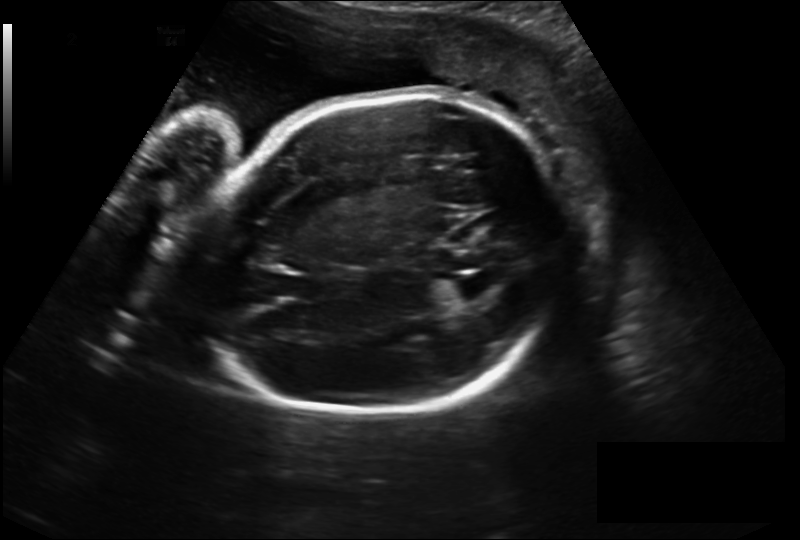
Fetal head ultrasound. Image width: 184.2 mm. Where is the fetal head?

Head bounding box: [194,97,566,417]